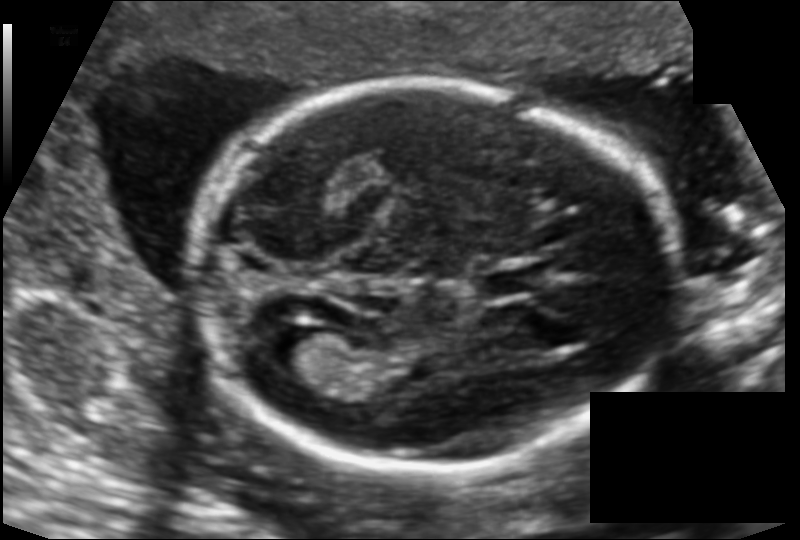
In this fetal head ultrasound, give the bounding box of the fetal head. Image width: 98.8 mm.

[192,83,678,469]